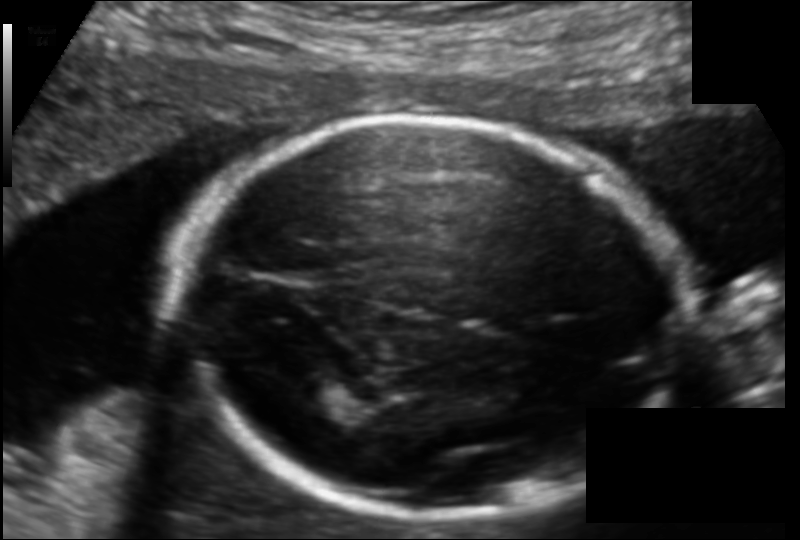
What is the fetal head circumference? Image width is 96.3 mm.

172.9 mm